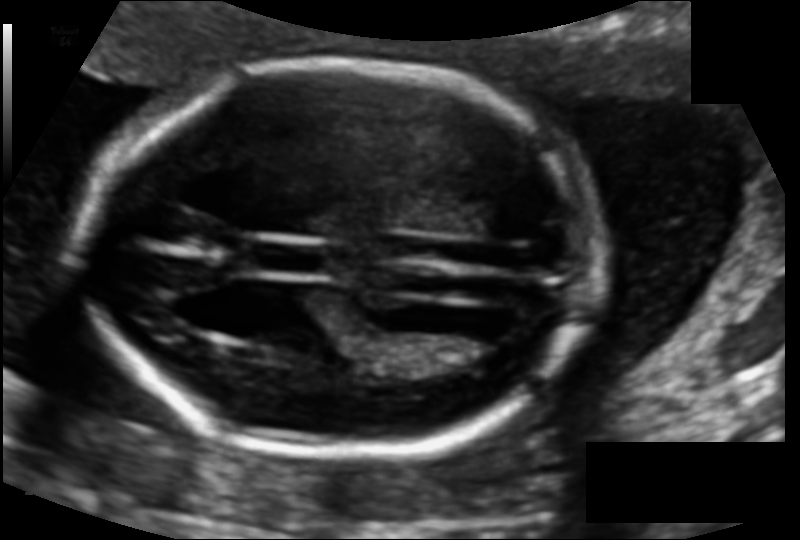
Fetal head ultrasound. Image width: 88.3 mm. Locate the fetal head and, if visible, the cavum septum pellucidum (CSP) and lateral ventricle (LV). Give bounding boxes as [x1,y1,x2,y2].

Head: [78,60,591,453]
CSP: [255,239,325,275]